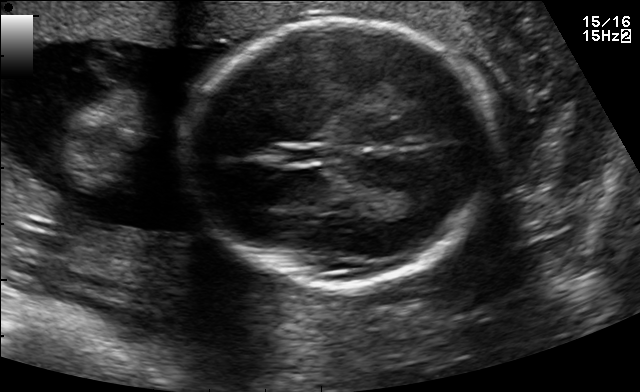
Fetal brain, trans-thalamic plane. Locate the fetal head and, if visible, the cavum septum pellucidum (CSP) and lateral ventricle (LV). Give bounding boxes as [x1,y1,x2,y2].

Head: [188,23,495,288]
CSP: [280,144,331,165]